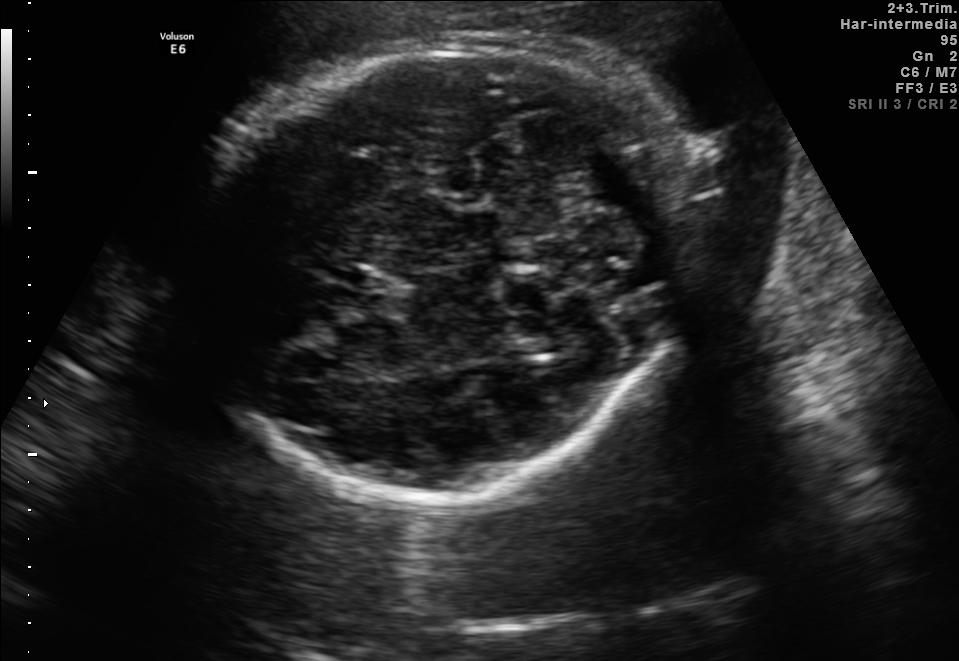
Fetal brain, trans-cerebellum plane. Give [x1,y1,x2,y2] bounding boxes for each visible structure among: fetal head, CSP, LV.

Head: [193,41,690,496]